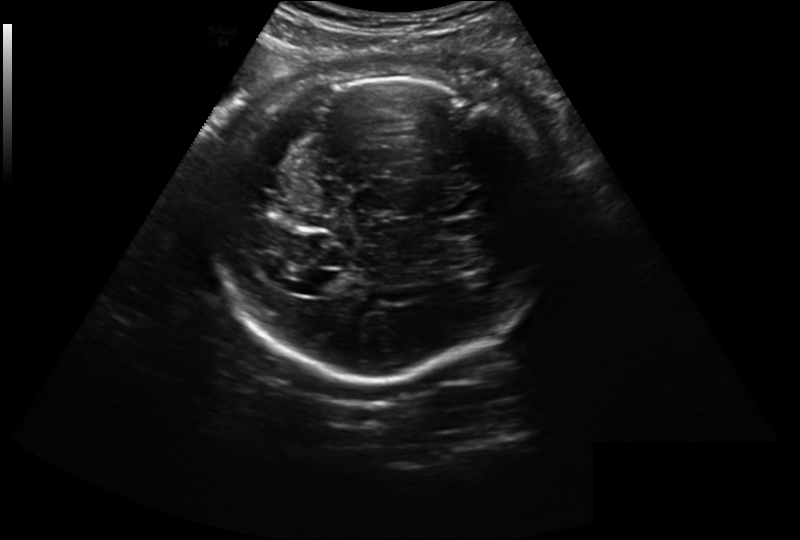
Fetal head ultrasound. Image width: 208.4 mm. Where is the fetal head?

Head bounding box: [219,74,546,381]